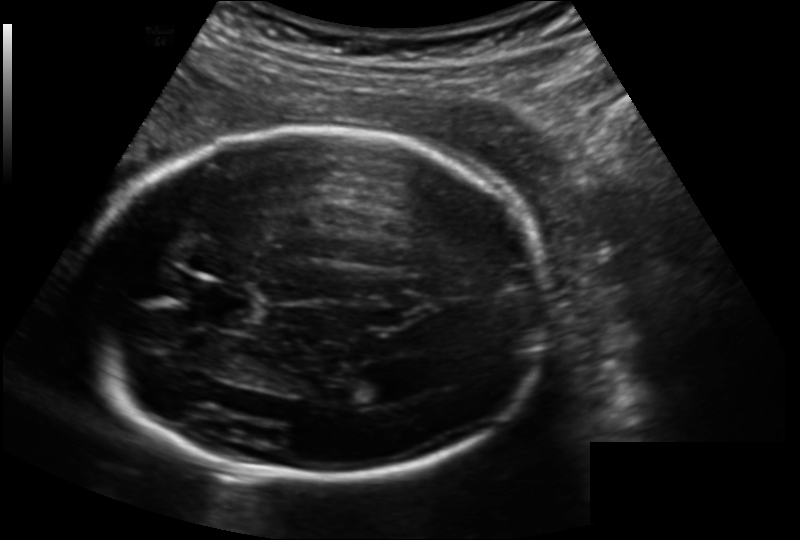
Fetal head ultrasound. Image width: 130.8 mm. Give [x1,y1,x2,y2] bounding boxes for each visible structure among: fetal head, CSP, LV.

Head: [78,131,551,481]
CSP: [186,277,252,331]
Lateral ventricle: [347,367,402,410]